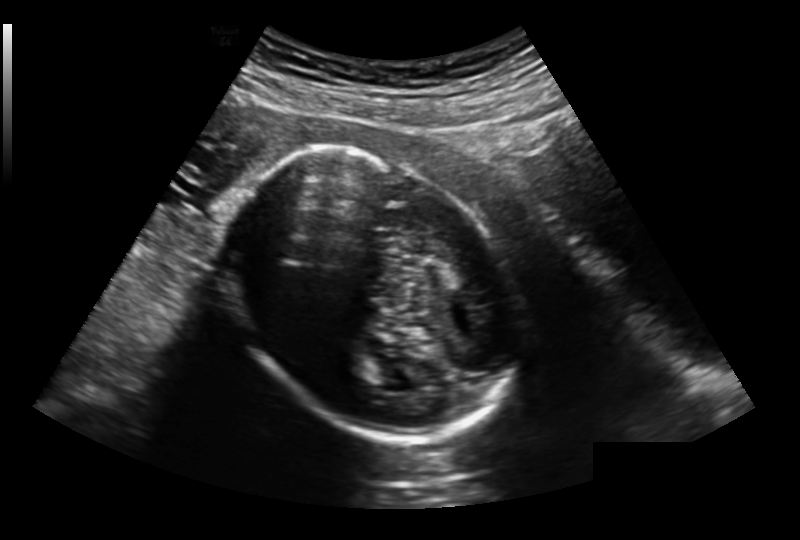
Measure the fetal head circumference shown in this ultrasound image. Image width: 170.5 mm.

Head circumference: 201.9 mm.